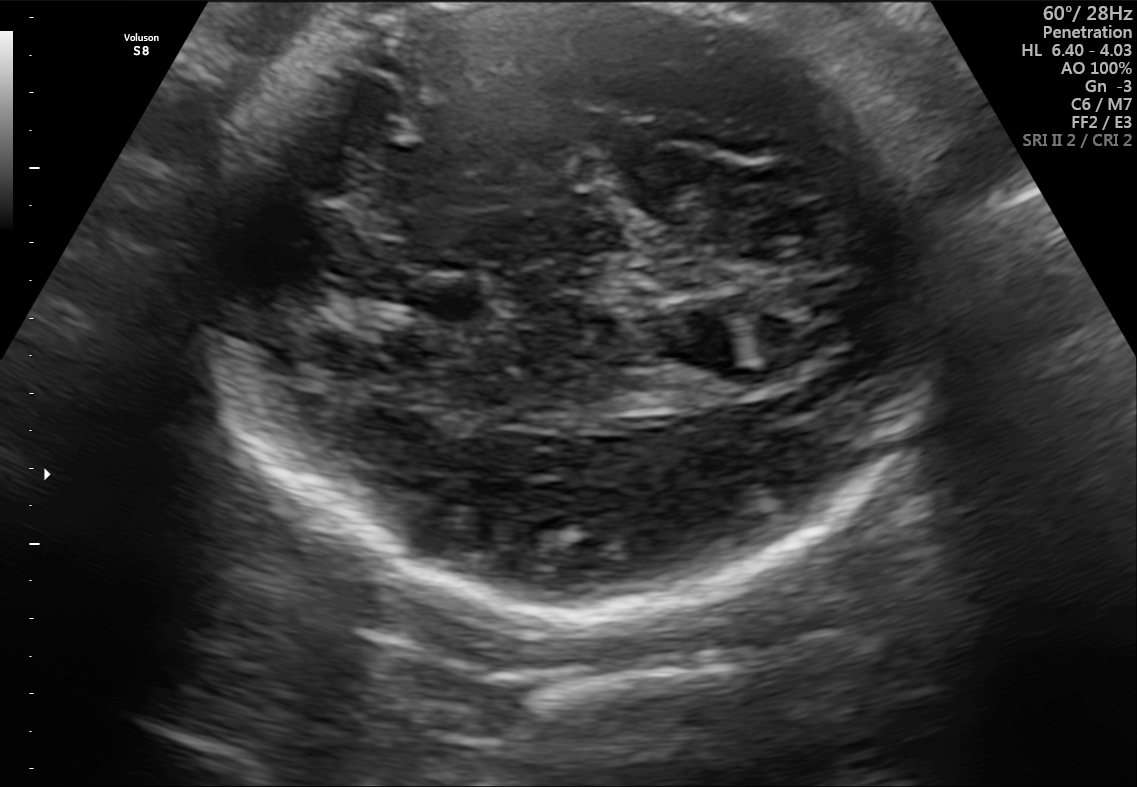
Fetal brain, trans-thalamic plane. Locate the fetal head and, if visible, the cavum septum pellucidum (CSP) and lateral ventricle (LV). Give bounding boxes as [x1,y1,x2,y2].

Head: [209,5,938,620]
CSP: [408,276,487,316]